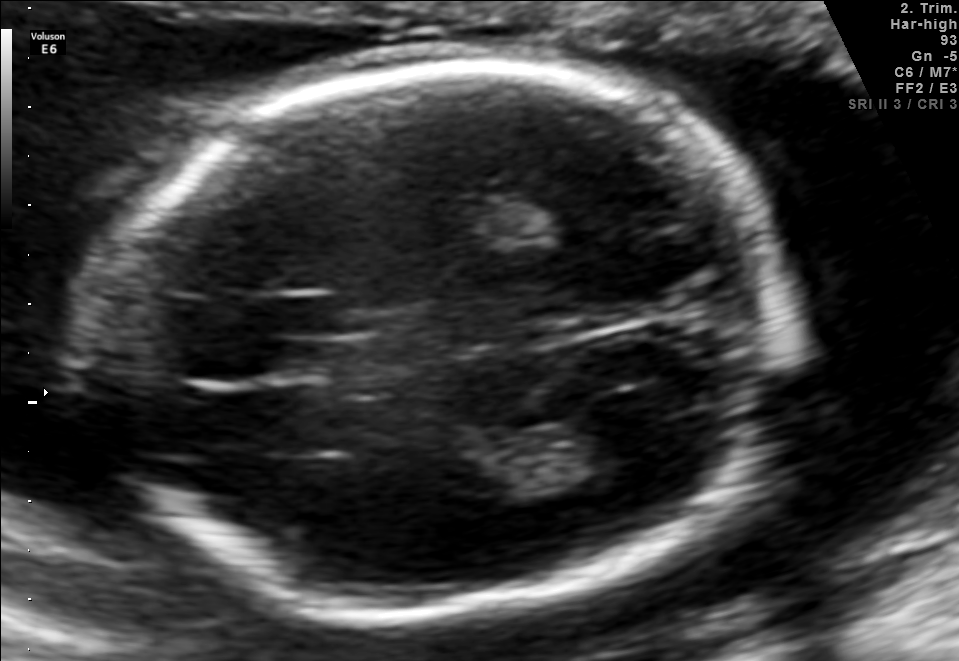
In this fetal brain, trans-thalamic plane, give bounding boxes for the head outline, cavum septum pellucidum (CSP), and lateral ventricle (LV), where visible.

Head: [94,67,785,610]
CSP: [191,338,277,378]
Lateral ventricle: [538,394,673,493]